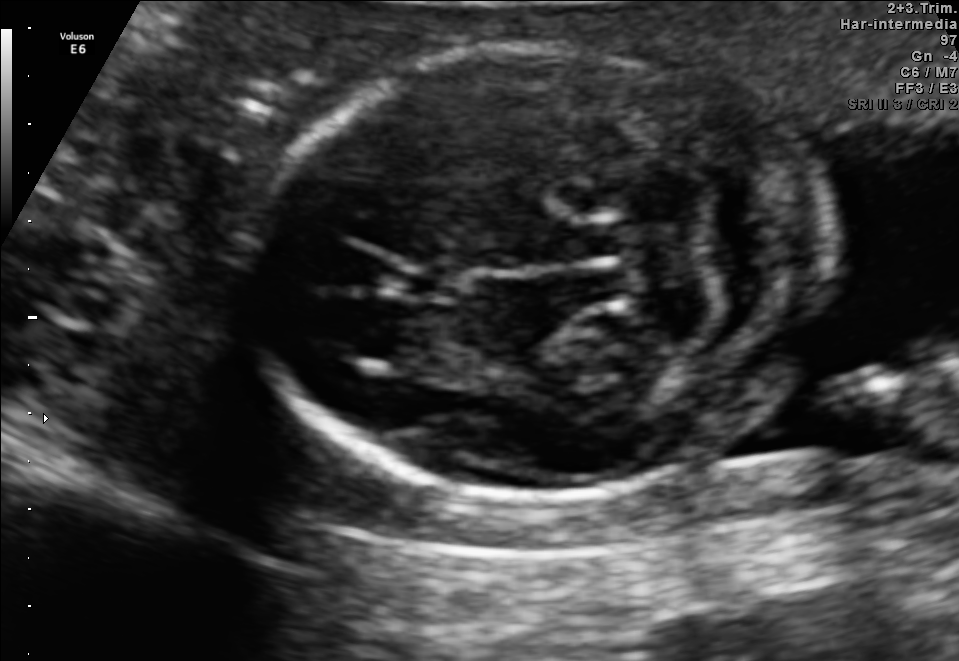
Fetal brain, trans-cerebellum plane. Locate the cavum septum pellucidum.

CSP: [400,263,461,301]